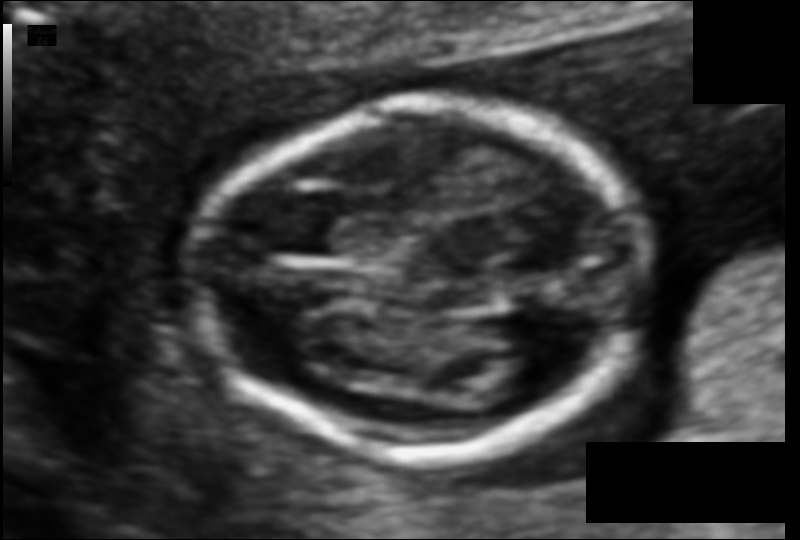
What is the fetal head circumference? Image width is 61.5 mm.

101.0 mm